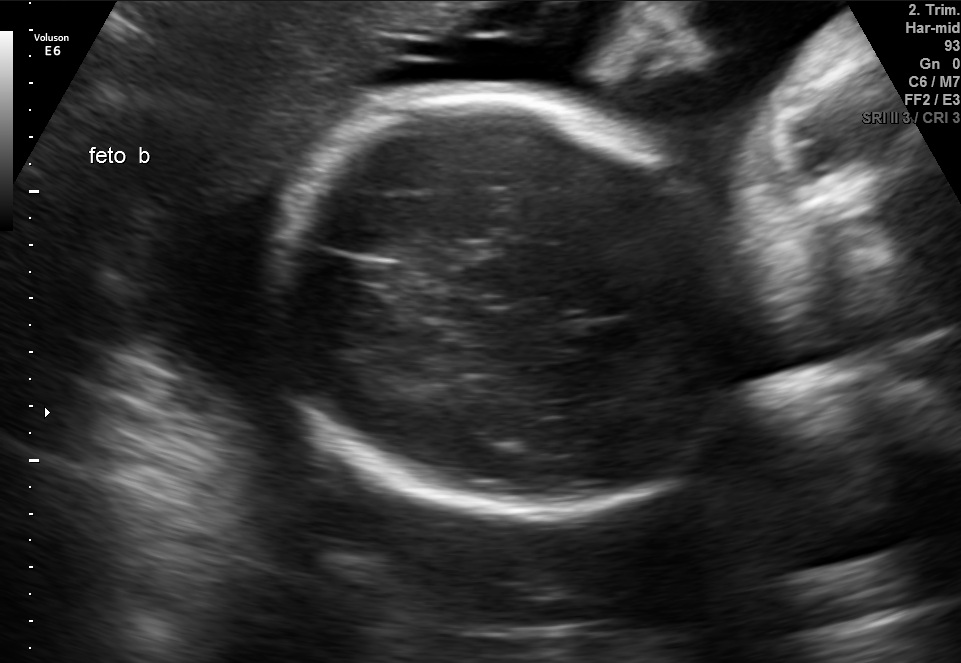
In this fetal brain, trans-thalamic plane, give the bounding box of the fetal head.

[272,95,752,520]